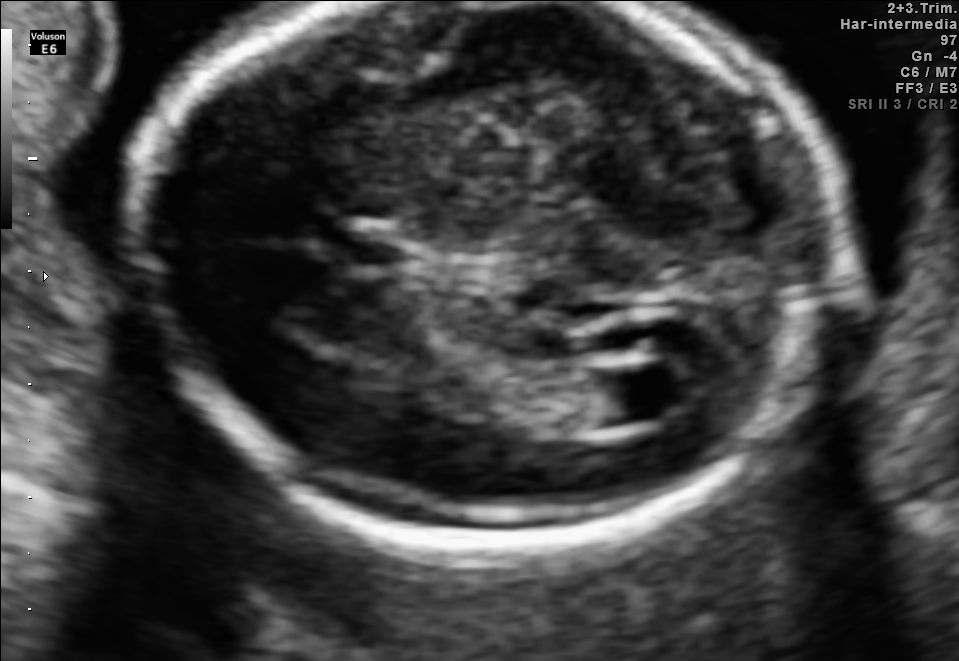
Fetal brain, trans-ventricular plane. Locate the cavum septum pellucidum (CSP) and lateral ventricle (LV), if visible. Give bounding boxes as [x1,y1,x2,y2].

CSP: [349,237,407,269]
Lateral ventricle: [582,357,689,429]